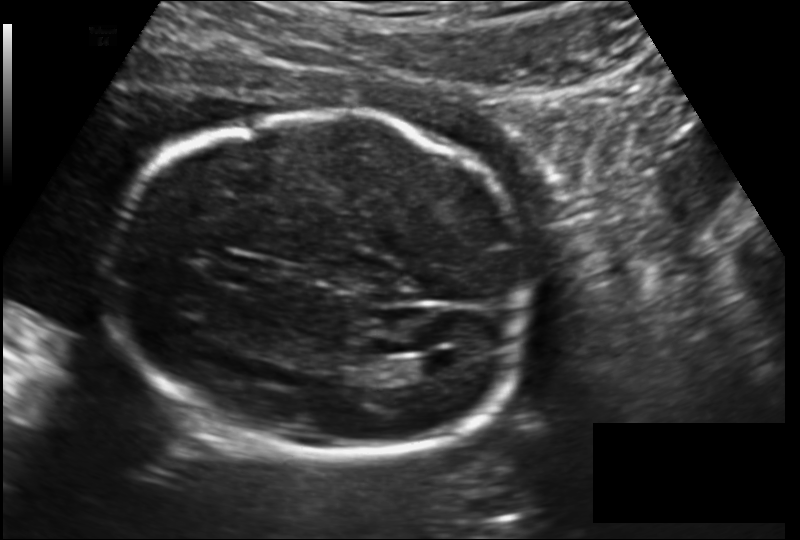
In this fetal head ultrasound, give the bounding box of the fetal head. Image width: 125.8 mm.

[104,109,536,462]